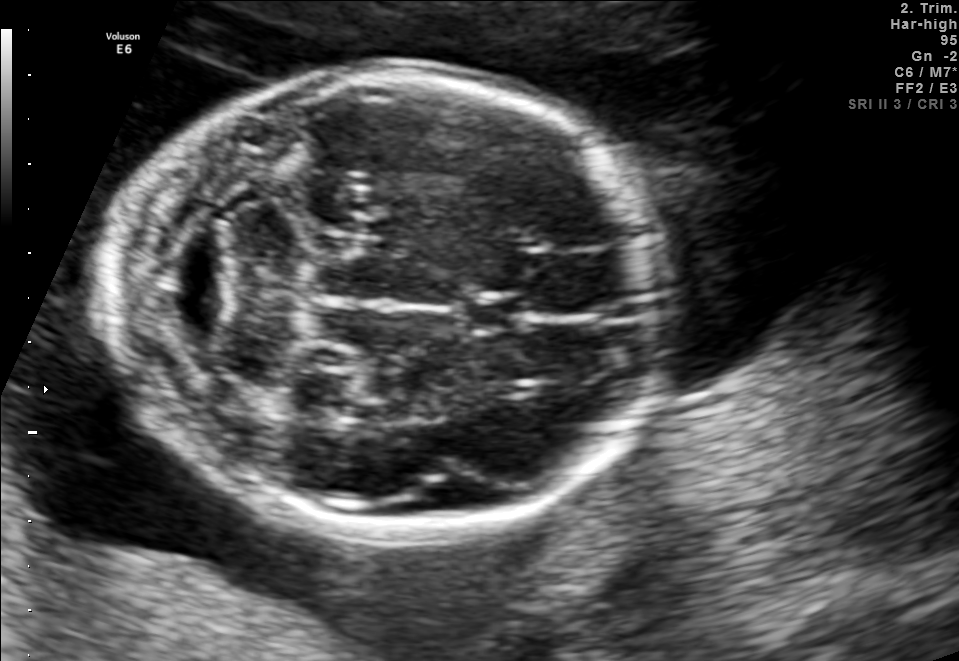
Fetal brain, trans-cerebellum plane. Locate the cavum septum pellucidum.

CSP: [465,295,528,330]